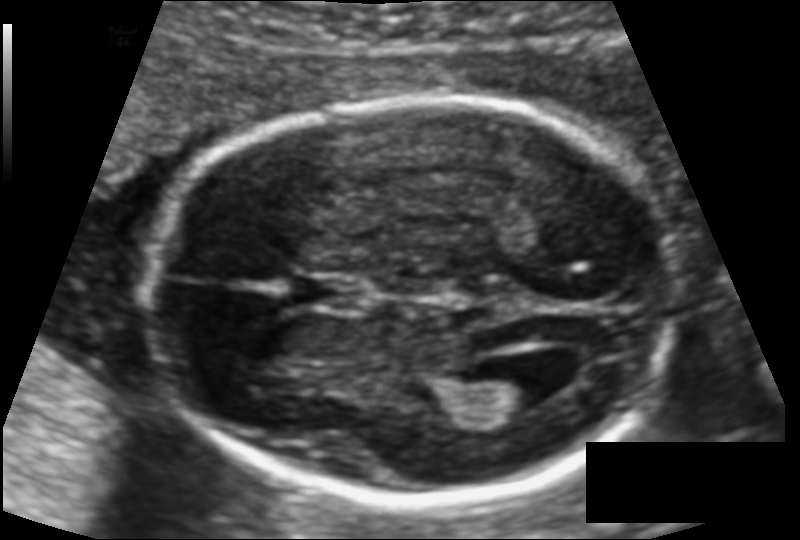
In this fetal head ultrasound, give the bounding box of the lateral ventricle. Image width: 90.3 mm.

[469,356,553,424]